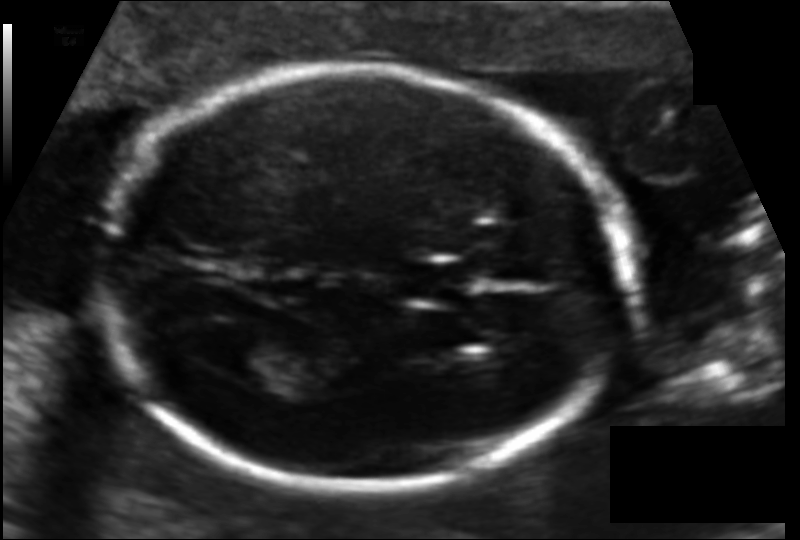
Fetal head ultrasound. Image width: 91.0 mm. Locate the lateral ventricle.

Lateral ventricle: [202,324,286,387]